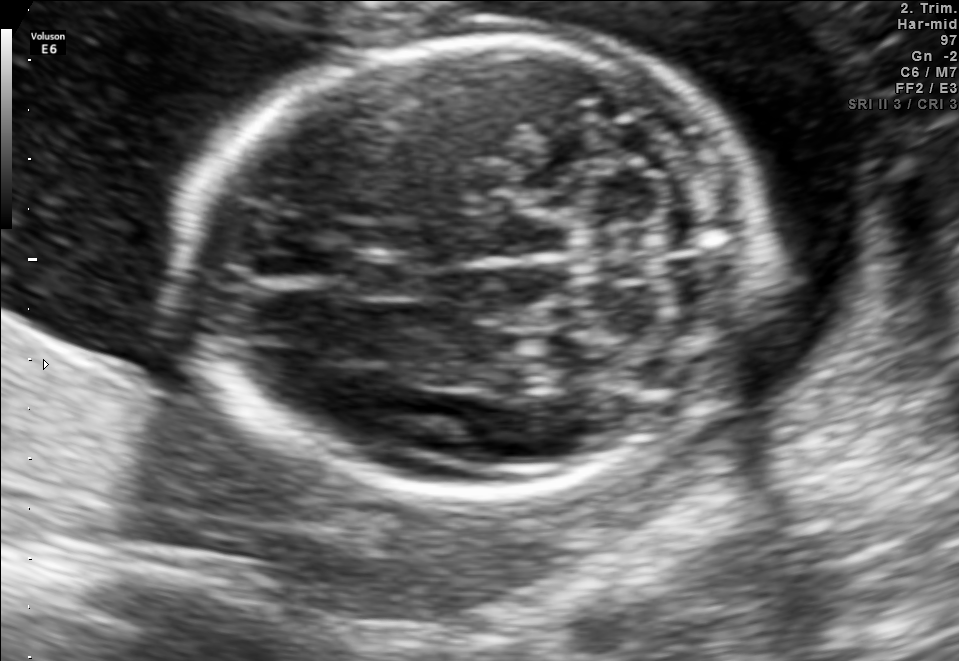
Fetal brain, trans-cerebellum plane. Give [x1,y1,x2,y2] bounding boxes for each visible structure among: fetal head, CSP, LV.

Head: [180,40,765,497]
CSP: [346,253,420,300]